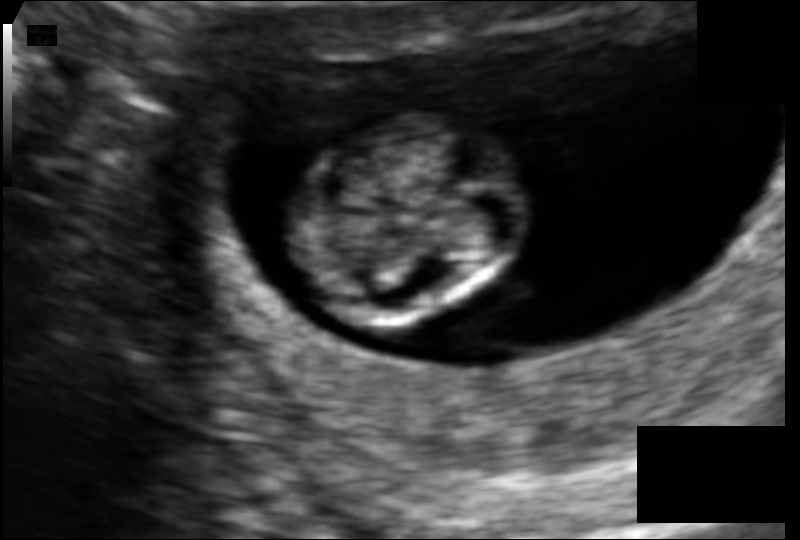
In this fetal head ultrasound, give bounding boxes for the head outline, cavum septum pellucidum (CSP), and lateral ventricle (LV), where visible. Image width: 66.8 mm.

Head: [293,114,521,322]